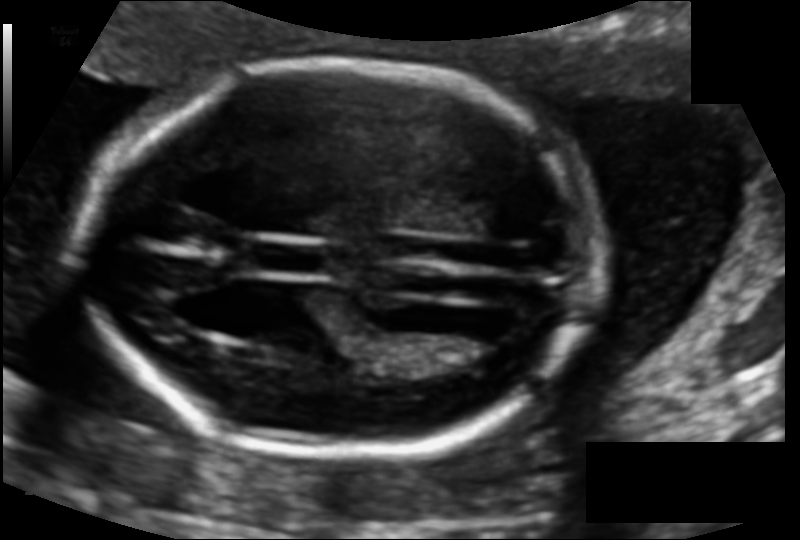
In this fetal head ultrasound, give bounding boxes for the head outline, cavum septum pellucidum (CSP), and lateral ventricle (LV), where visible. Image width: 88.3 mm.

Head: [78,60,591,453]
CSP: [255,239,325,275]